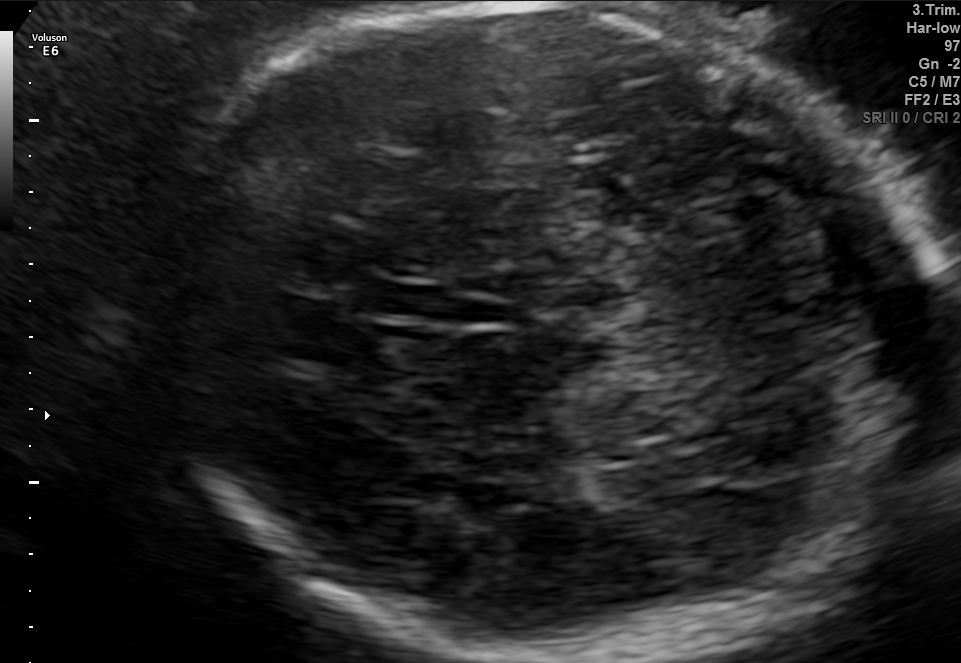
Fetal brain, trans-thalamic plane. Locate the fetal head.

Head: [147,5,940,656]